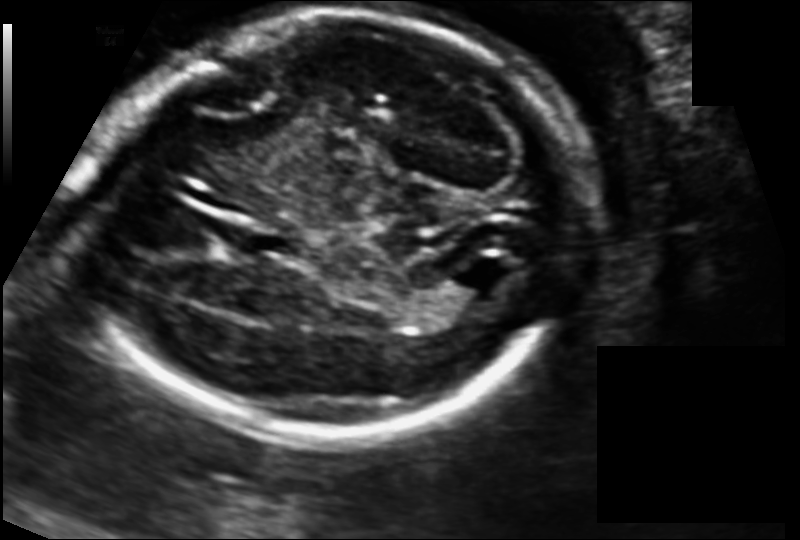
Fetal head ultrasound. Image width: 100.4 mm. Locate the fetal head and, if visible, the cavum septum pellucidum (CSP) and lateral ventricle (LV). Give bounding boxes as [x1,y1,x2,y2].

Head: [98,11,582,440]
Lateral ventricle: [445,236,525,314]